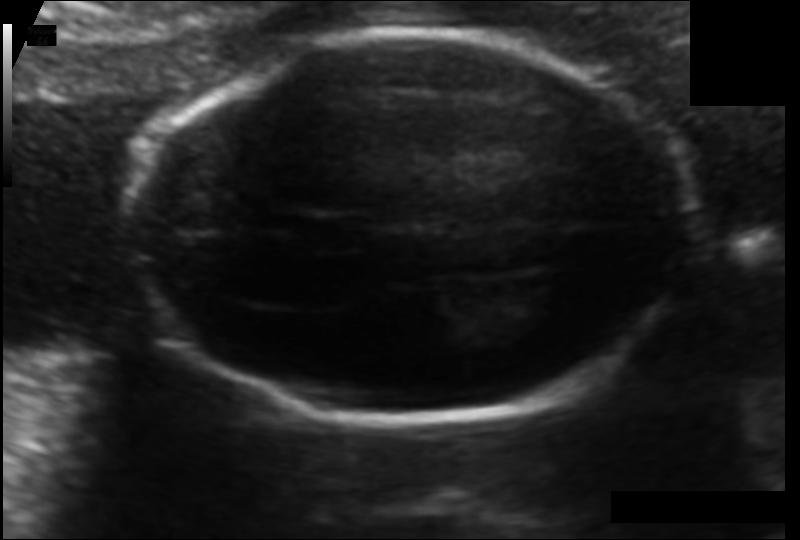
From this fetal ultrasound, estimate the head circumference (image width 82.3 mm).

Head circumference: 159.5 mm.